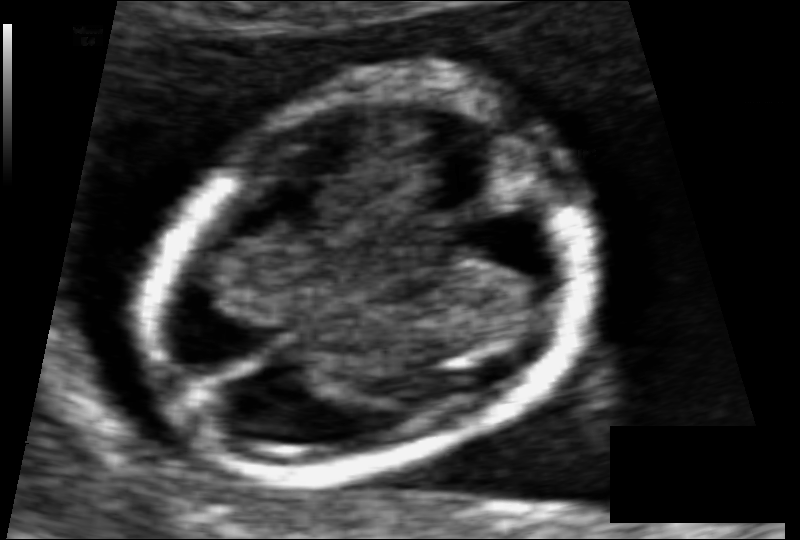
Measure the fetal head circumference shown in this ultrasound image. Image width: 49.2 mm.

Head circumference: 83.6 mm.